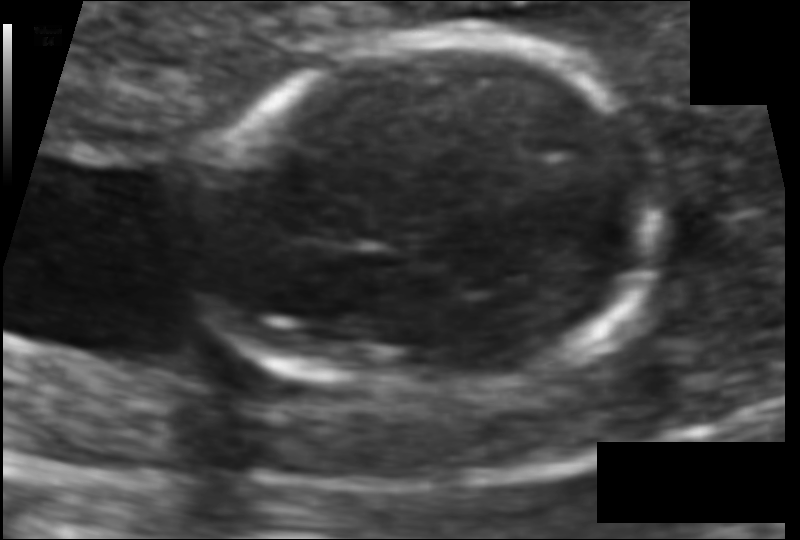
Estimate the fetal head circumference from this 2D ultrasound. Image width: 62.9 mm.

Head circumference: 104.9 mm.